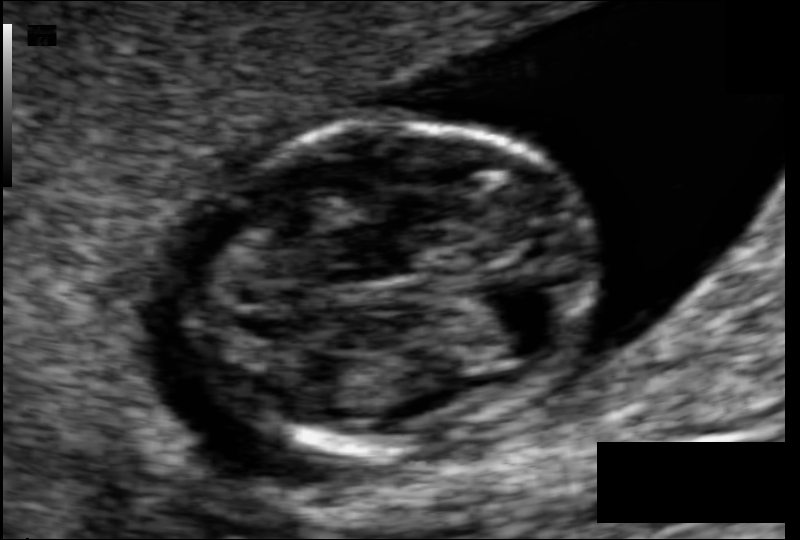
Fetal head ultrasound. Image width: 49.9 mm. Locate the fetal head and, if visible, the cavum septum pellucidum (CSP) and lateral ventricle (LV). Give bounding boxes as [x1,y1,x2,y2].

Head: [184,122,594,451]